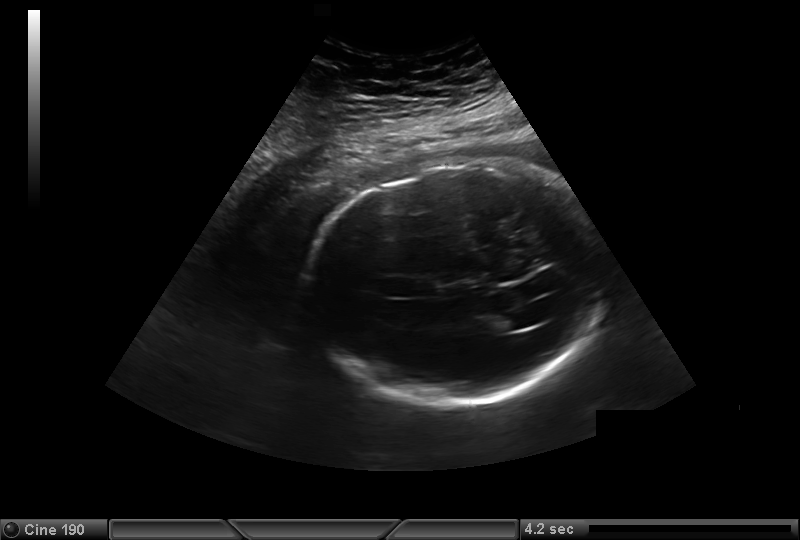
From this fetal ultrasound, estimate the head circumference (image width 258.3 mm).

Head circumference: 283.5 mm.